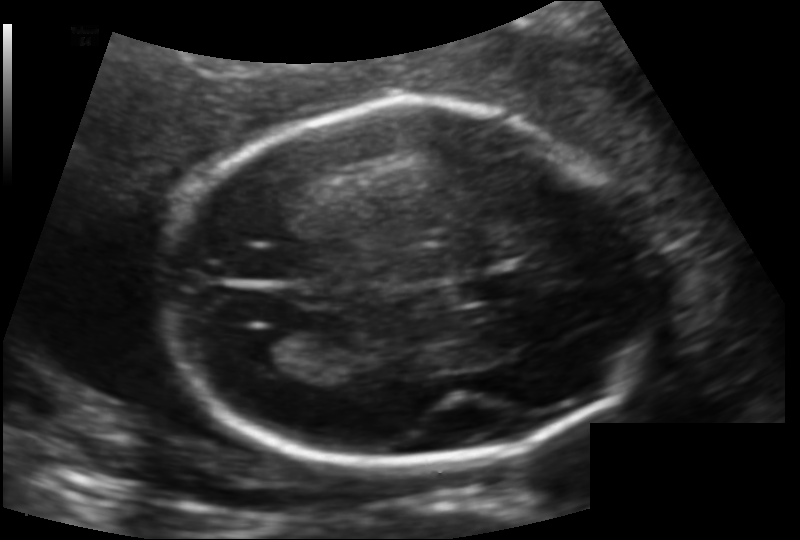
Fetal head ultrasound. Image width: 106.2 mm. Where is the cavum septum pellucidum?

CSP bounding box: [457,269,529,305]